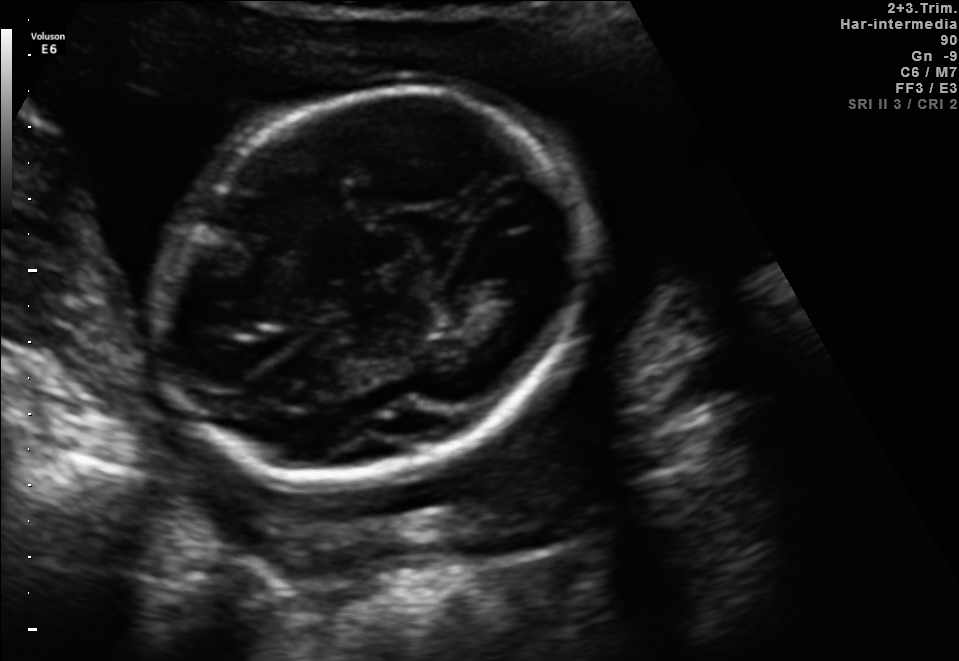
Fetal brain, trans-thalamic plane. Locate the fetal head and, if visible, the cavum septum pellucidum (CSP) and lateral ventricle (LV). Give bounding boxes as [x1,y1,x2,y2].

Head: [157,82,588,489]